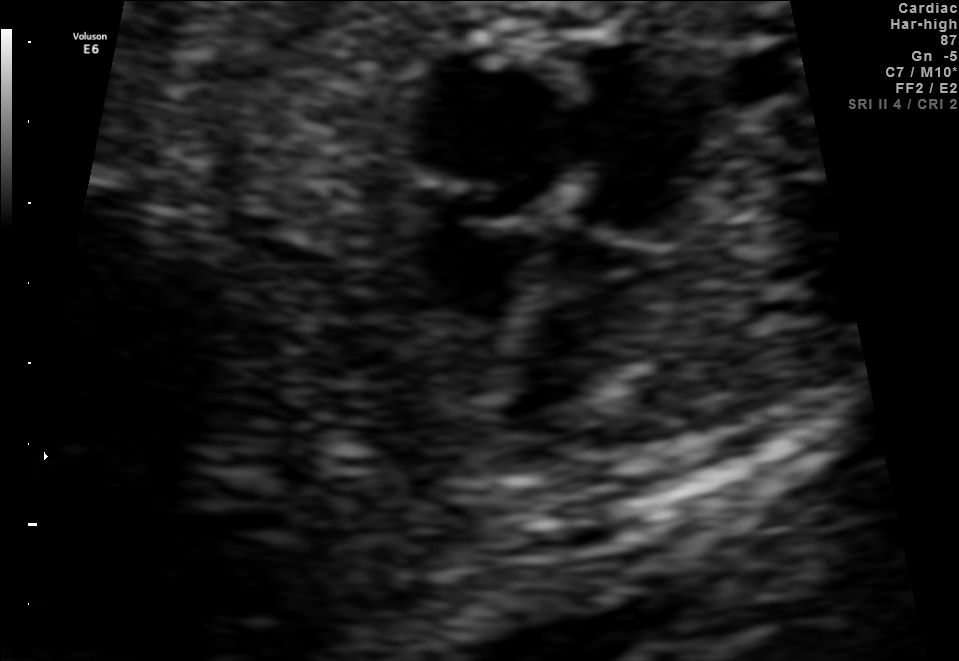
This is a 2D ultrasound frame. Does it show fetal abdomen, fetal brain, fetal femur, fetal thorax, maternal cervix, or other? If it's fetal brain and one of the three standard brain planes (trans-thalamic, trans-cerebellum, trans-ventricular), name which.

Fetal thorax